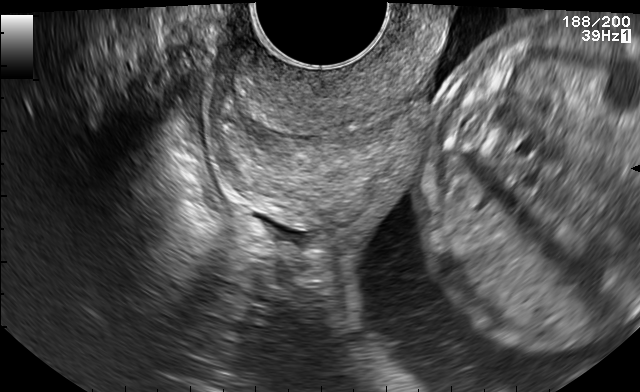
Classify this ultrasound image as one of these — fetal abdomen, fetal brain, fetal femur, fetal thorax, maternal cervix, or other. If it's fetal brain and one of the three standard brain planes (trans-thalamic, trans-cerebellum, trans-ventricular), name which.

Maternal cervix